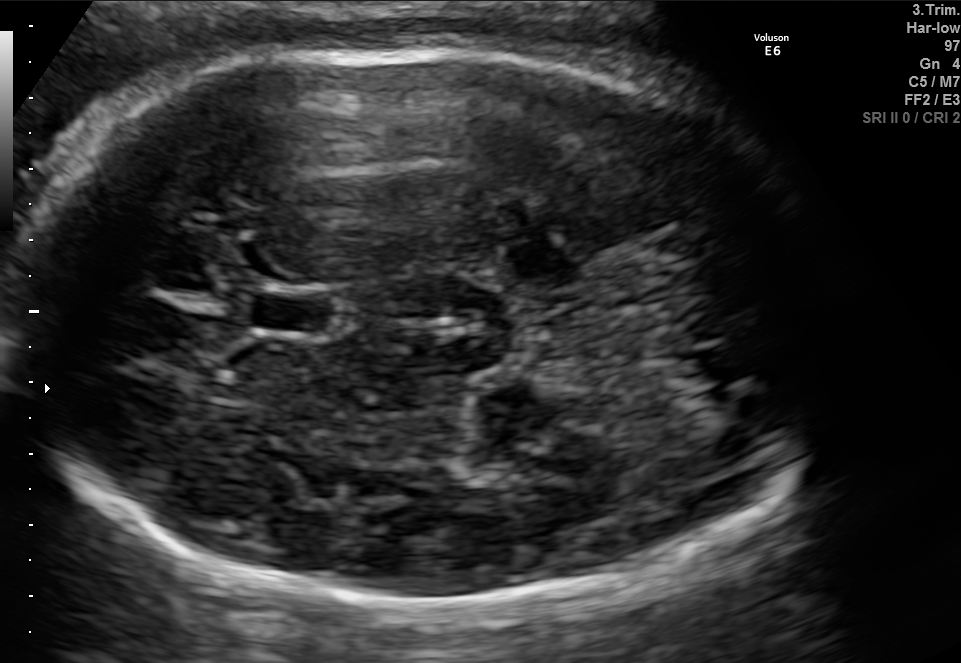
In this fetal brain, trans-thalamic plane, give bounding boxes for the head outline, cavum septum pellucidum (CSP), and lateral ventricle (LV), where visible.

Head: [7,48,830,605]
CSP: [251,293,329,334]